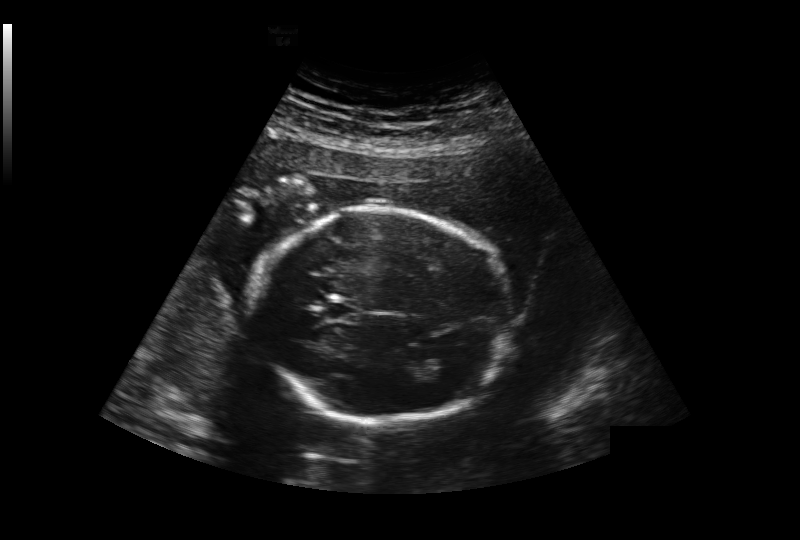
In this fetal head ultrasound, give the bounding box of the cavum septum pellucidum. Image width: 191.2 mm.

[327,302,358,321]